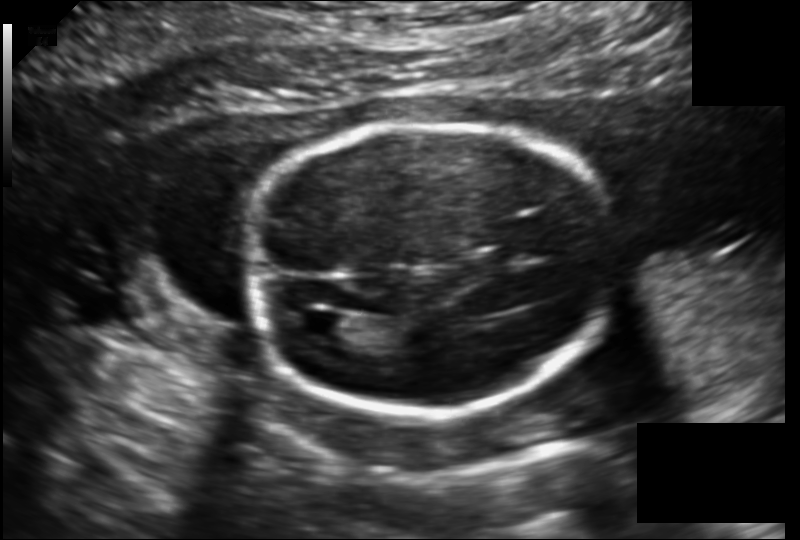
Estimate the fetal head circumference from this 2D ultrasound.

Head circumference: 159.9 mm (image width 119.0 mm).